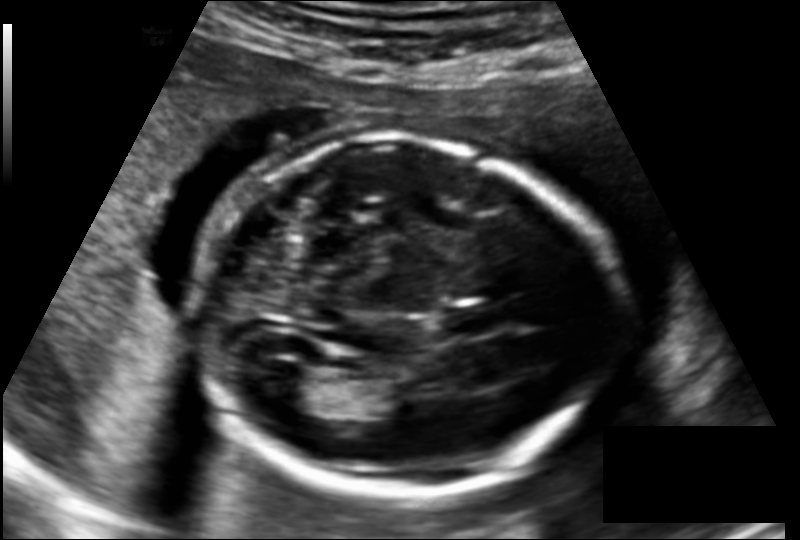
Fetal head ultrasound. Image width: 115.9 mm. Where is the lateral ventricle?

Lateral ventricle bounding box: [257,359,321,410]